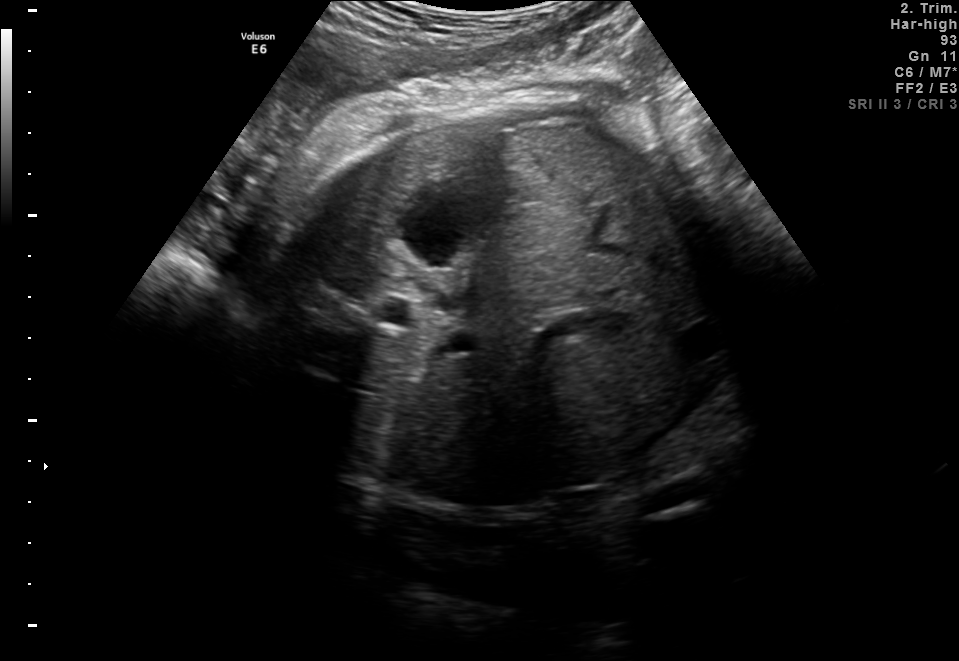
Which standard ultrasound plane is shown: fetal abdomen, fetal brain, fetal femur, fetal thorax, maternal cervix, or other? If it's fetal brain and one of the three standard brain planes (trans-thalamic, trans-cerebellum, trans-ventricular), name which.

Fetal abdomen